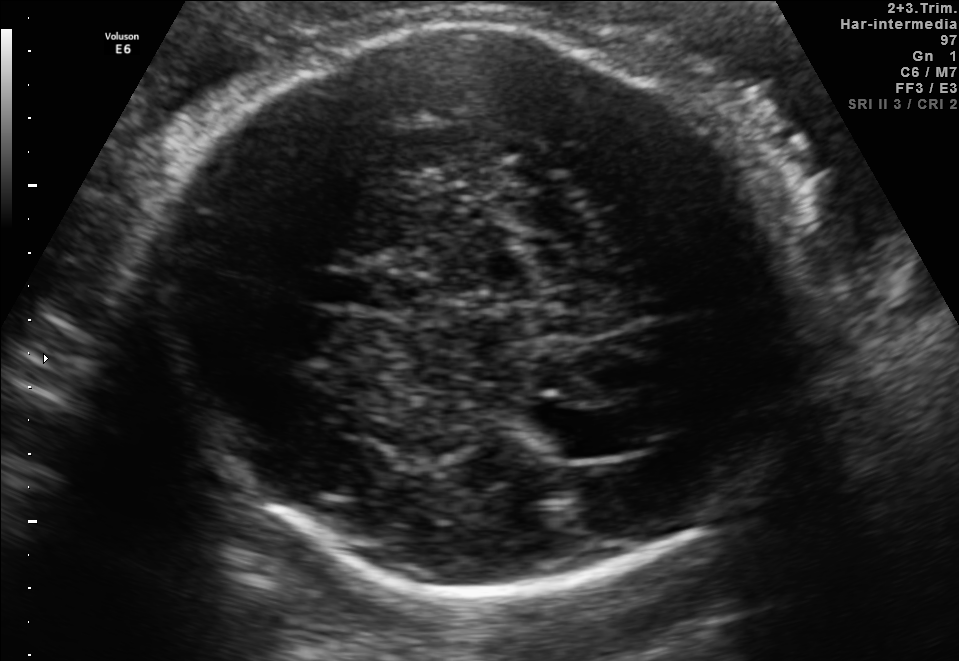
Fetal brain, trans-thalamic plane. Where is the cavum septum pellucidum?

CSP bounding box: [318,268,403,313]